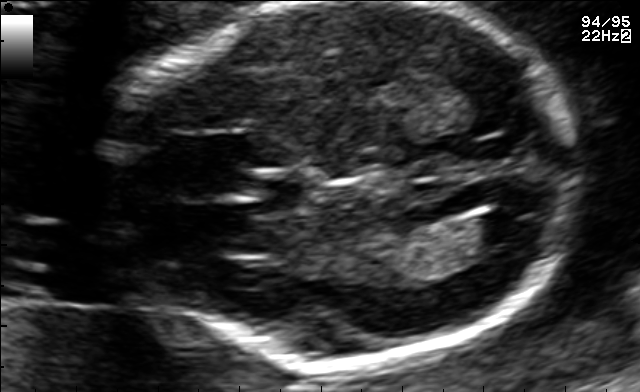
Fetal brain, trans-ventricular plane. Where is the cavum septum pellucidum?

CSP bounding box: [251,180,306,211]